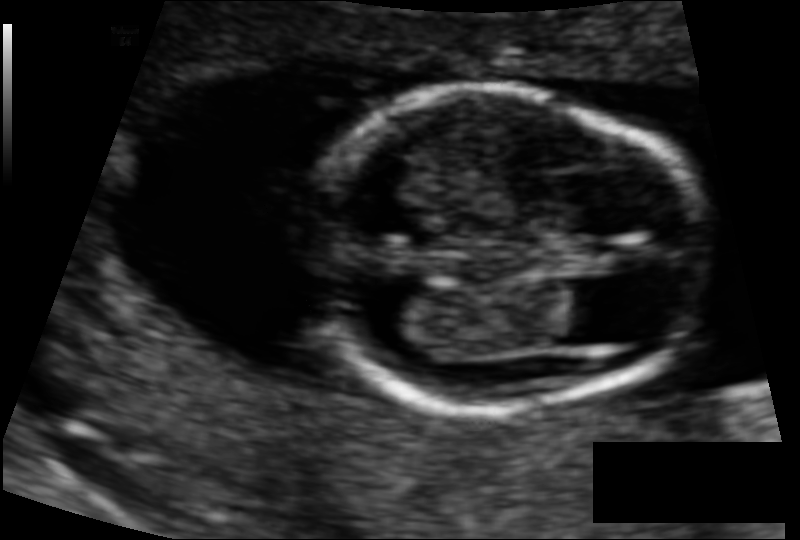
What is the fetal head circumference? Image width is 67.4 mm.

99.3 mm